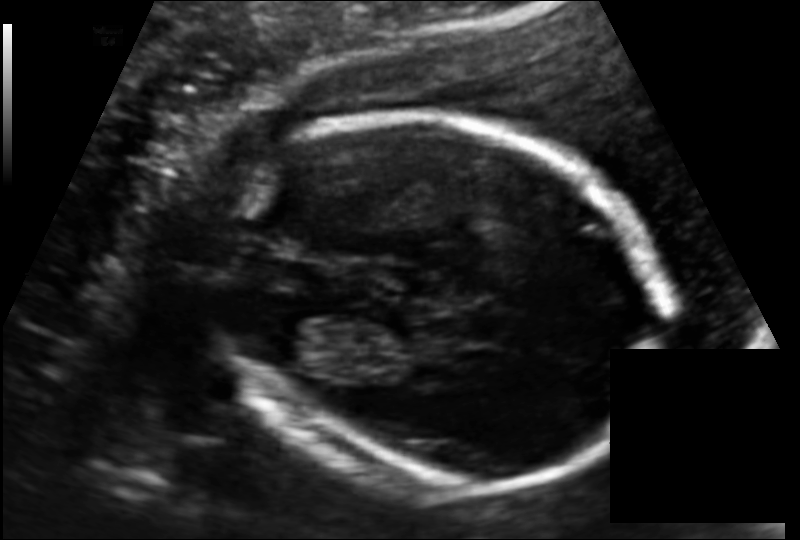
Fetal head ultrasound. Image width: 103.9 mm. Where is the fetal head?

Head bounding box: [209,114,667,492]